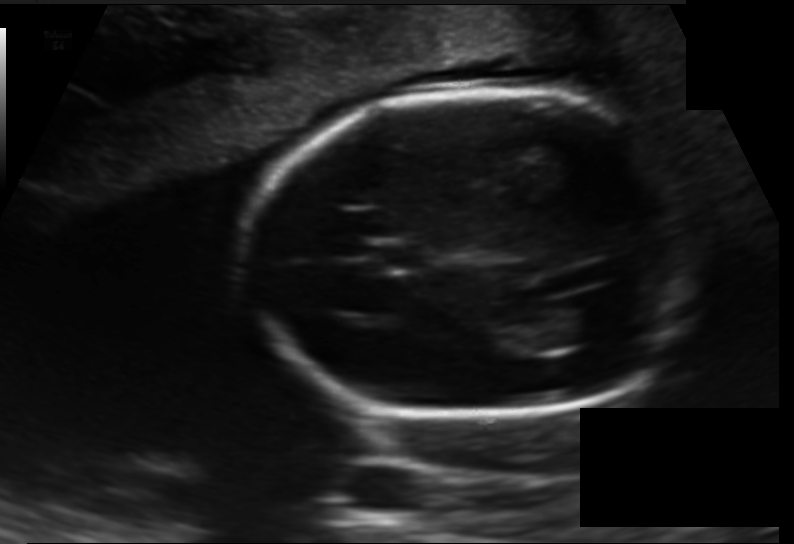
In this fetal head ultrasound, give the bounding box of the lateral ventricle. Image width: 109.8 mm.

[532,300,608,353]